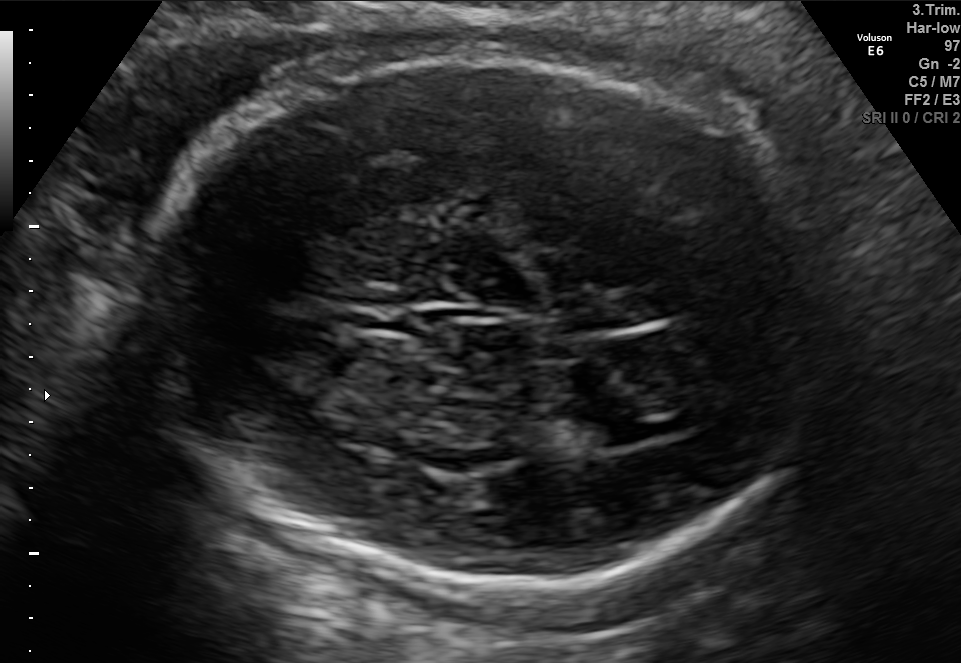
In this fetal brain, trans-ventricular plane, give bounding boxes for the head outline, cavum septum pellucidum (CSP), and lateral ventricle (LV), where visible.

Head: [141,51,838,590]
CSP: [342,295,421,337]
Lateral ventricle: [605,419,657,447]